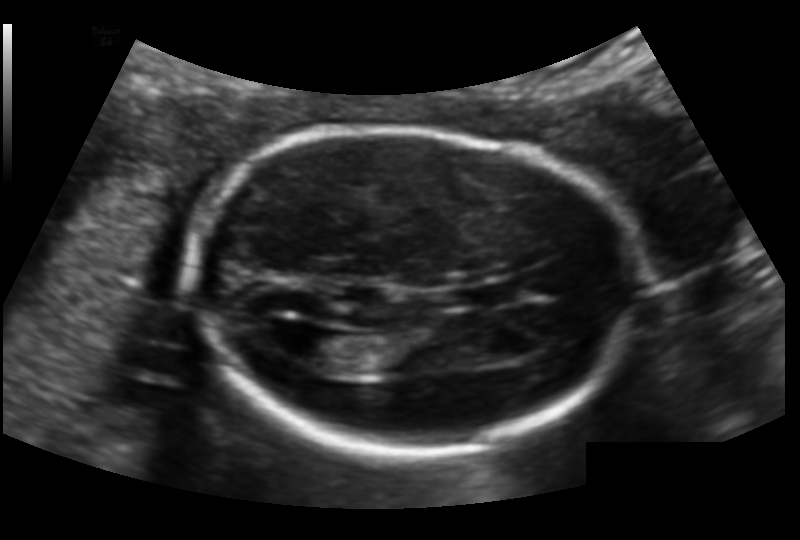
From this fetal ultrasound, estimate the head circumference (image width 105.5 mm).

Head circumference: 167.1 mm.